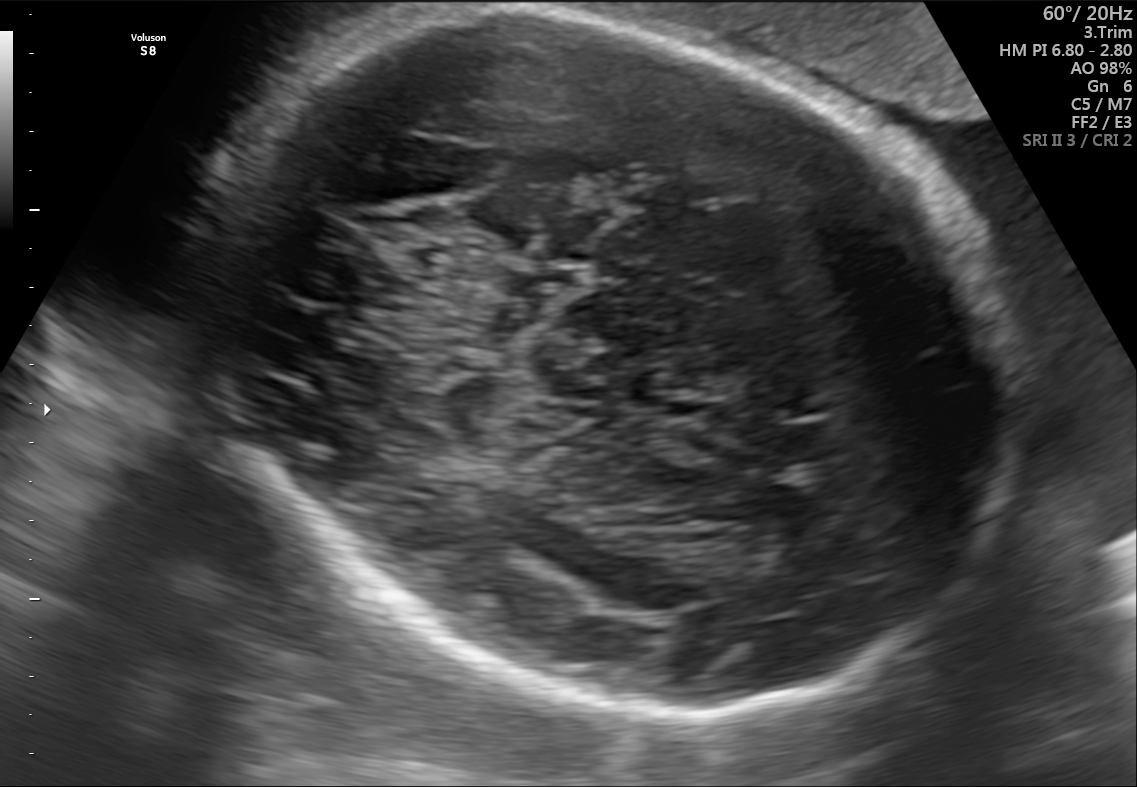
In this fetal brain, trans-thalamic plane, give the bounding box of the fetal head.

[165,8,1020,726]